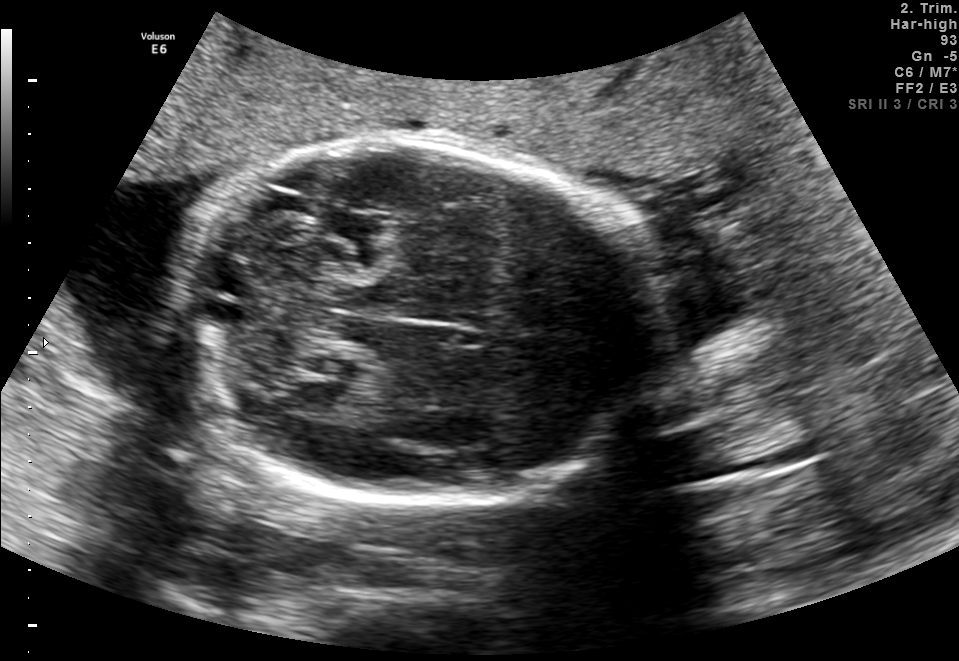
Fetal brain, trans-cerebellum plane. Locate the fetal head and, if visible, the cavum septum pellucidum (CSP) and lateral ventricle (LV). Give bounding boxes as [x1,y1,x2,y2].

Head: [175,140,644,503]